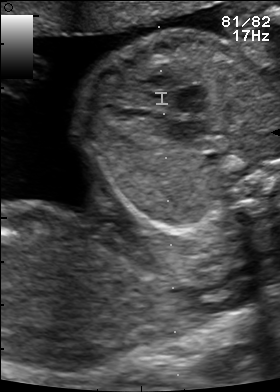
This is a 2D ultrasound frame. Does it show fetal abdomen, fetal brain, fetal femur, fetal thorax, maternal cervix, or other? If it's fetal brain and one of the three standard brain planes (trans-thalamic, trans-cerebellum, trans-ventricular), name which.

Other